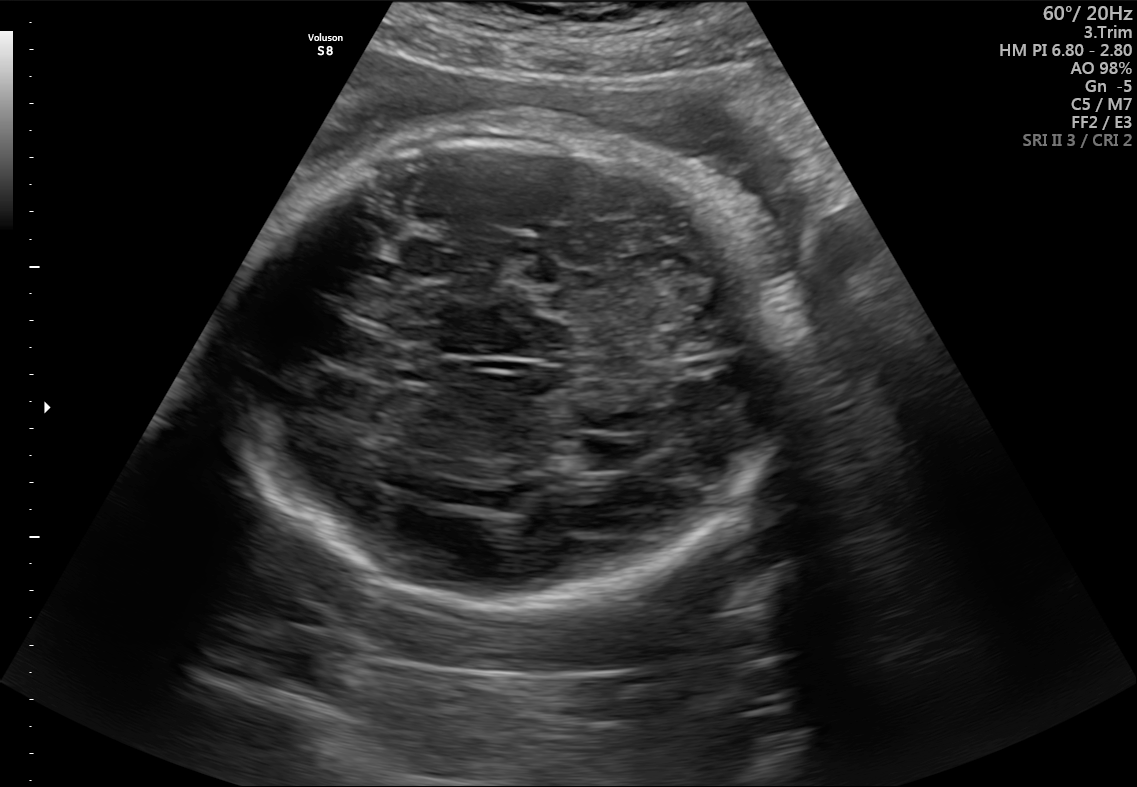
Fetal brain, trans-thalamic plane. Give [x1,y1,x2,y2] bounding boxes for each visible structure among: fetal head, CSP, LV.

Head: [221,130,798,605]
Lateral ventricle: [571,435,631,471]